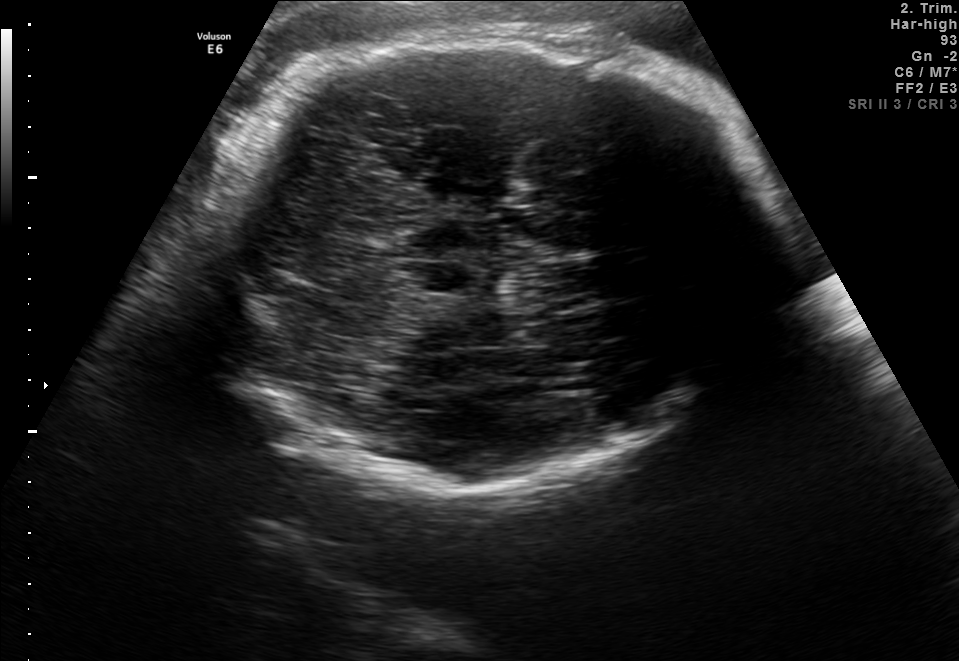
Fetal brain, trans-thalamic plane. Locate the fetal head.

Head: [206,31,773,490]